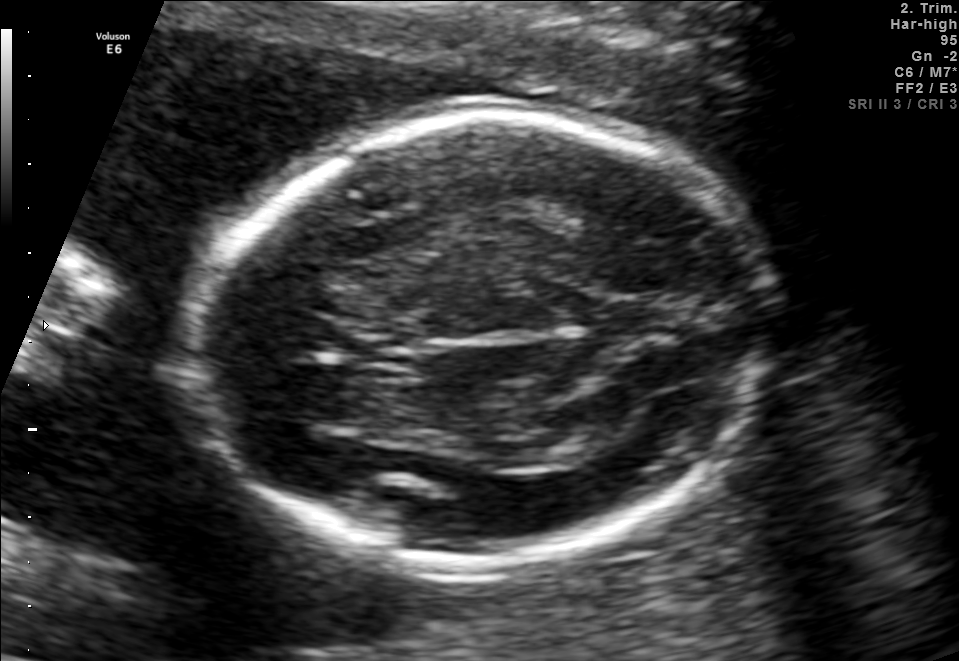
Fetal brain, trans-thalamic plane. Give [x1,y1,x2,y2] bounding boxes for each visible structure among: fetal head, CSP, LV.

Head: [187,114,770,567]